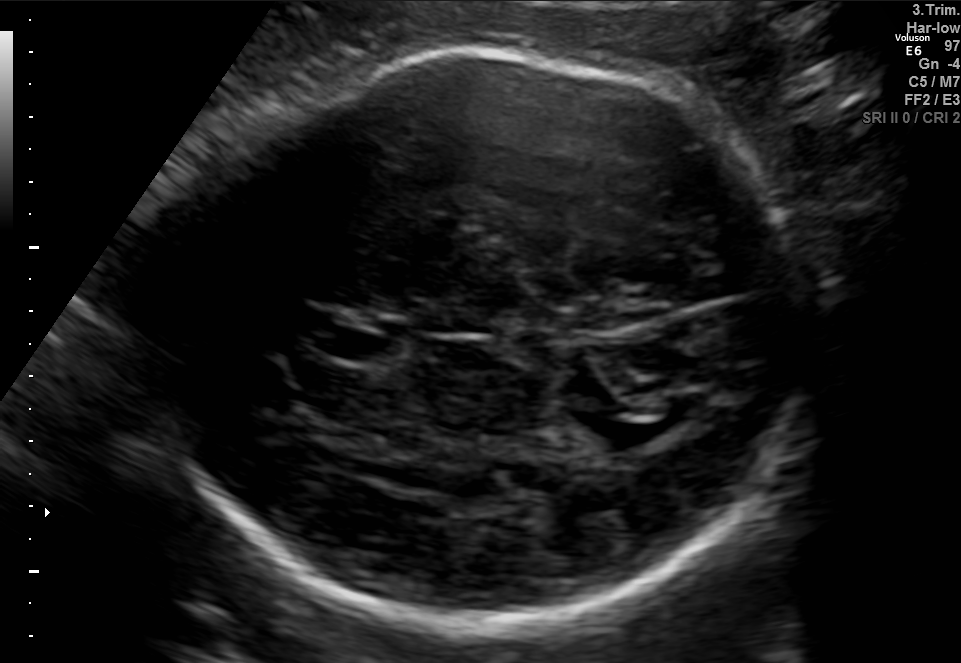
Fetal brain, trans-thalamic plane. Where is the fetal head?

Head bounding box: [143,52,824,627]